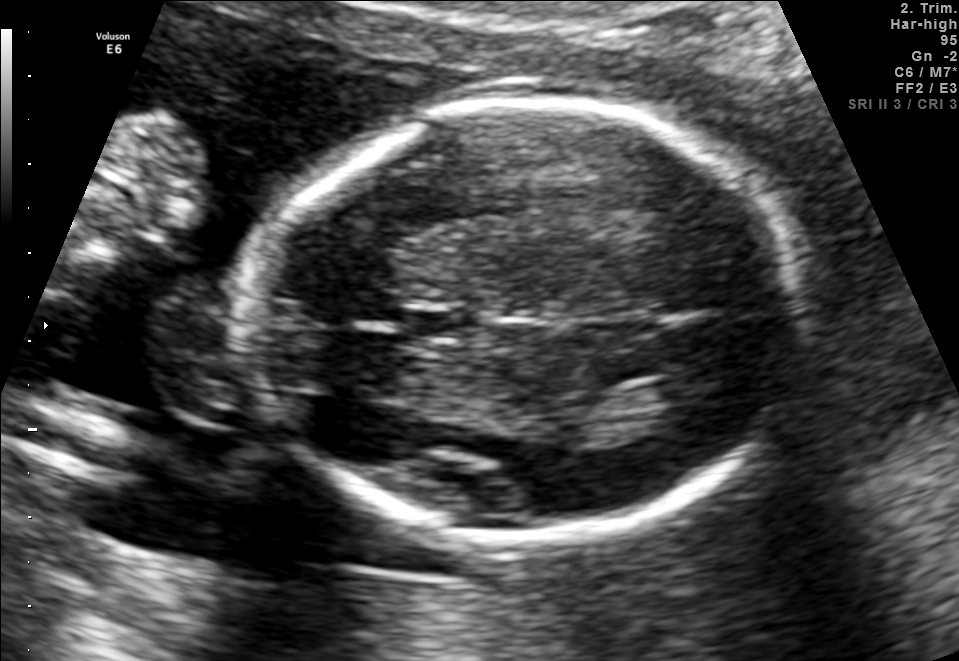
Fetal brain, trans-thalamic plane. Locate the cavum septum pellucidum.

CSP: [406,312,474,339]